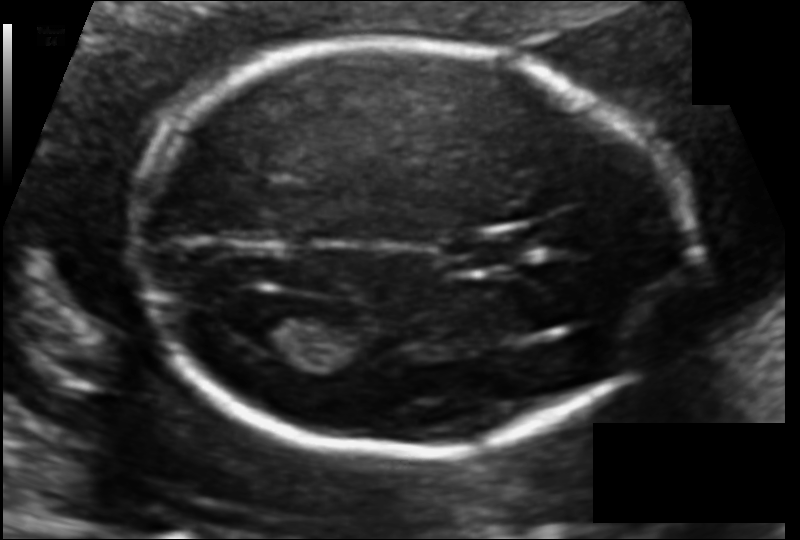
Fetal head ultrasound. Image width: 84.8 mm. Locate the cavum septum pellucidum.

CSP: [450,230,525,273]